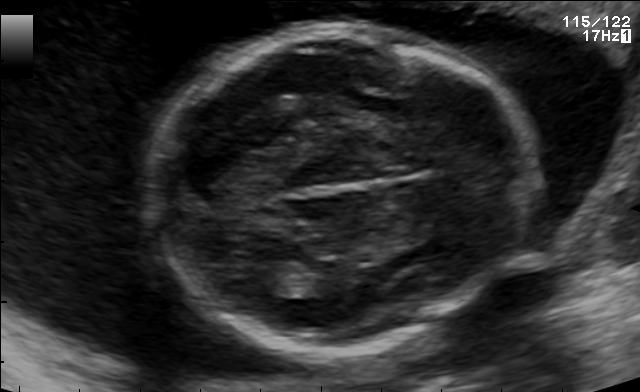
Fetal brain, trans-thalamic plane. Where is the fetal head?

Head bounding box: [153,27,543,347]